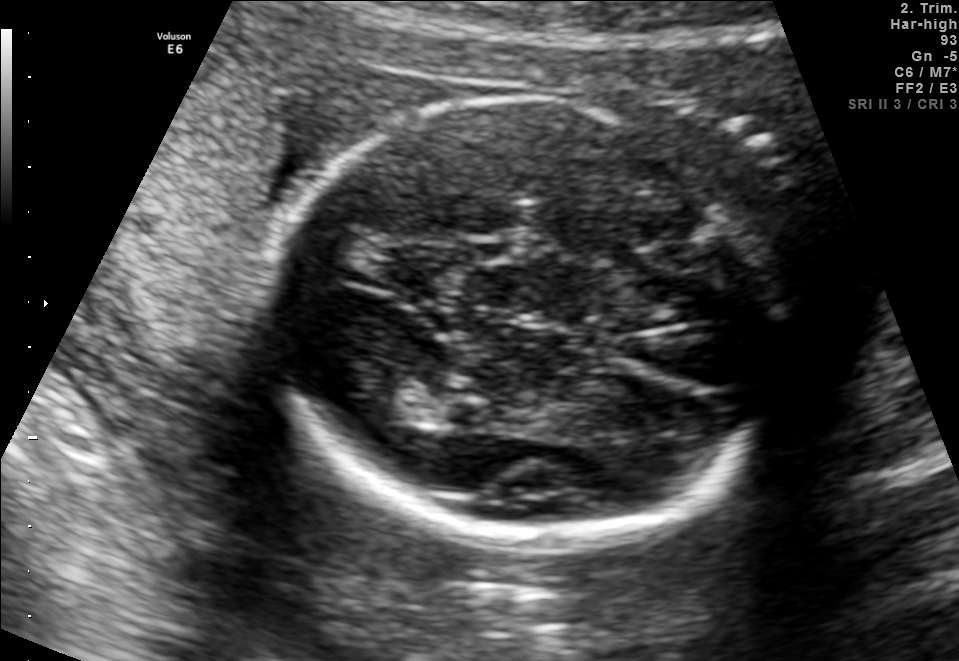
Classify this ultrasound image as one of these — fetal abdomen, fetal brain, fetal femur, fetal thorax, maternal cervix, or other. If it's fetal brain and one of the three standard brain planes (trans-thalamic, trans-cerebellum, trans-ventricular), name which.

Fetal brain (trans-thalamic plane)